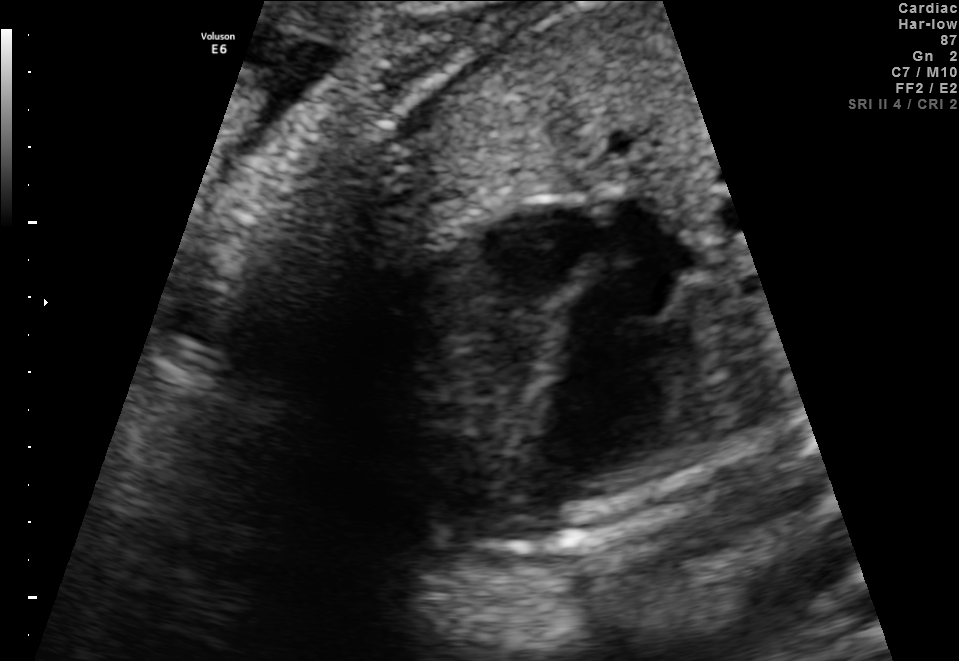
Which standard ultrasound plane is shown: fetal abdomen, fetal brain, fetal femur, fetal thorax, maternal cervix, or other? If it's fetal brain and one of the three standard brain planes (trans-thalamic, trans-cerebellum, trans-ventricular), name which.

Fetal thorax